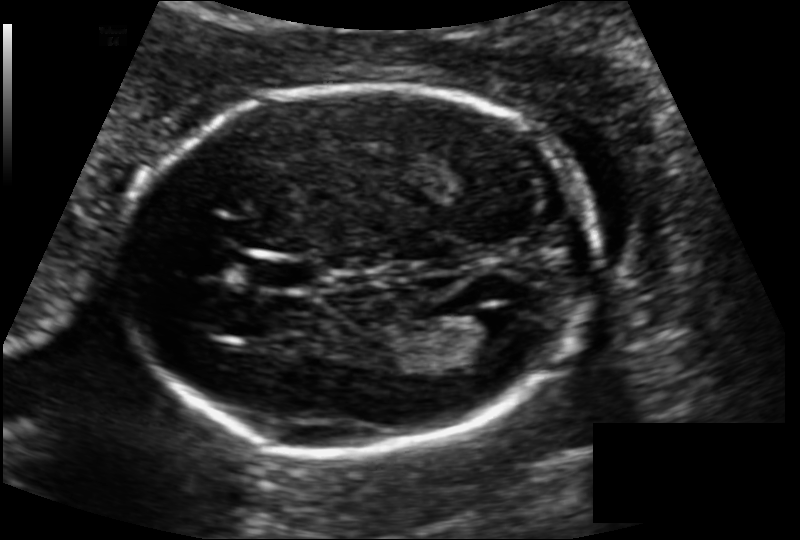
In this fetal head ultrasound, give the bounding box of the fetal head. Image width: 99.0 mm.

[121,87,601,457]